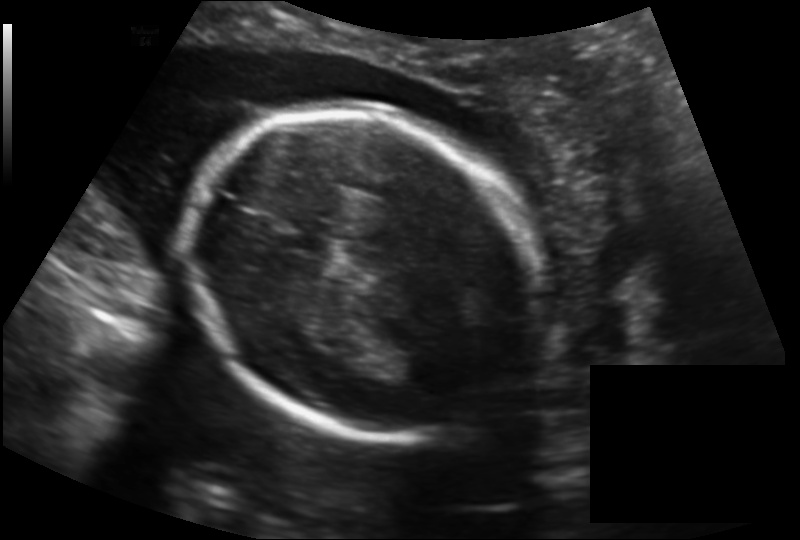
Fetal head ultrasound. Image width: 131.3 mm. Locate the fetal head and, if visible, the cavum septum pellucidum (CSP) and lateral ventricle (LV). Give bounding boxes as [x1,y1,x2,y2].

Head: [189,106,537,440]